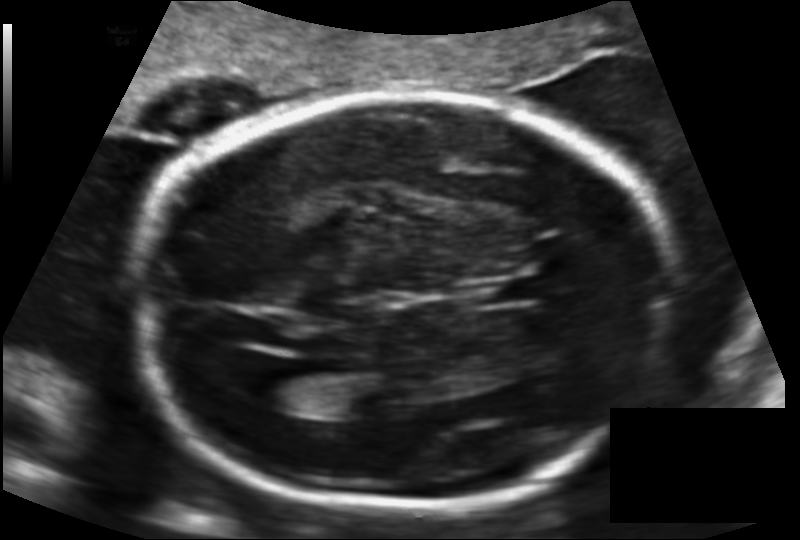
From this fetal ultrasound, estimate the head circumference (image width 113.0 mm).

Head circumference: 221.3 mm.